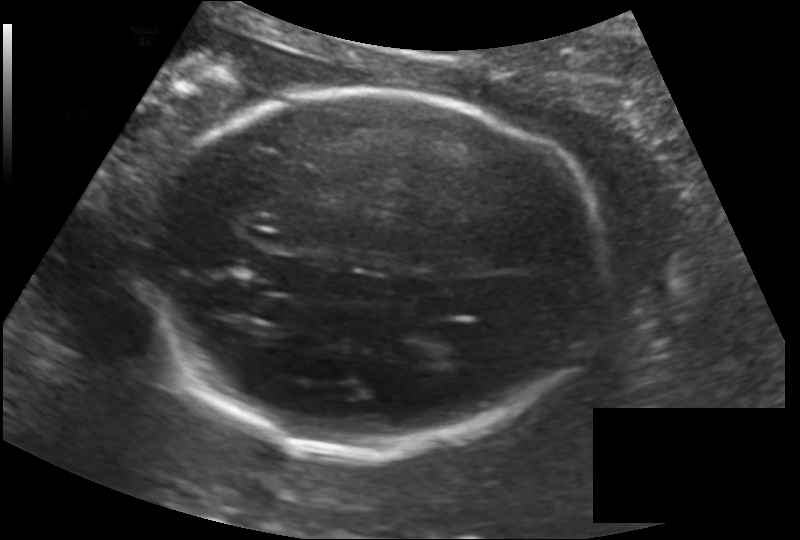
Fetal head ultrasound. Image width: 136.3 mm. Where is the fetal head?

Head bounding box: [148,93,599,455]